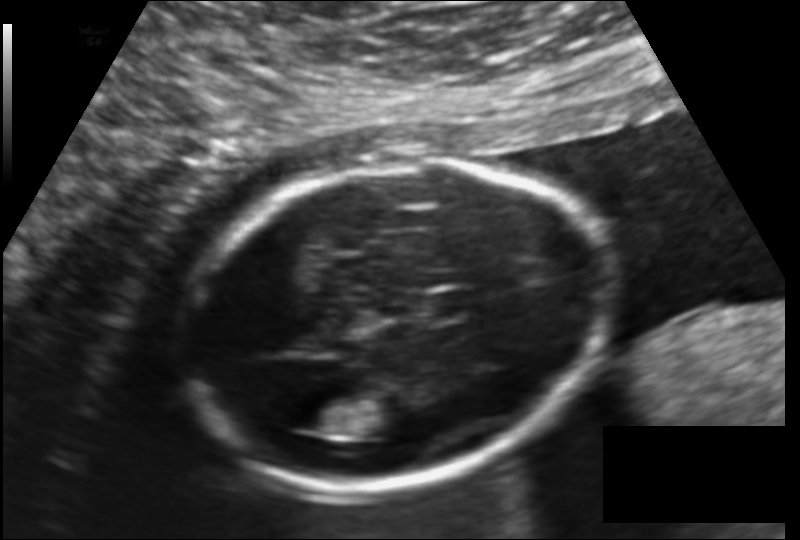
Fetal head ultrasound. Image width: 112.0 mm. Where is the fetal head?

Head bounding box: [187,158,613,484]